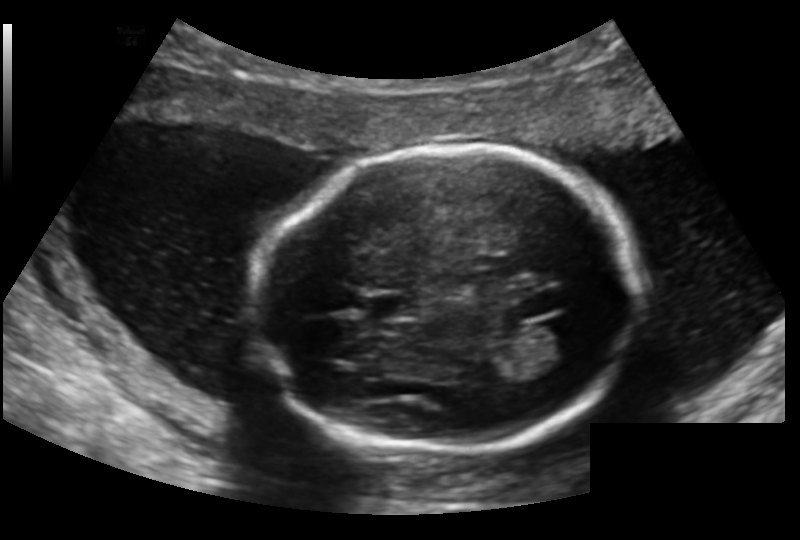
Fetal head ultrasound. Image width: 127.4 mm. Give [x1,y1,x2,y2] bounding boxes for each visible structure among: fetal head, CSP, LV.

Head: [254,146,638,453]
CSP: [366,295,416,318]
Lateral ventricle: [531,313,595,366]